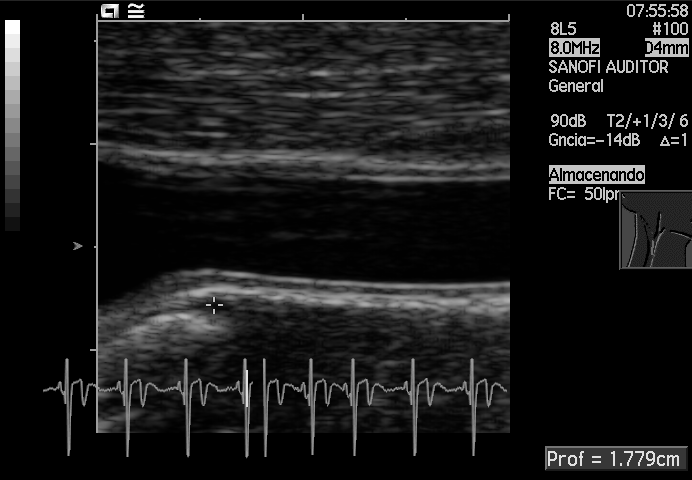
Identify the standard plane in this ultrasound image: fetal abdomen, fetal brain, fetal femur, fetal thorax, maternal cervix, or other. If it's fetal brain and one of the three standard brain planes (trans-thalamic, trans-cerebellum, trans-ventricular), name which.

Other